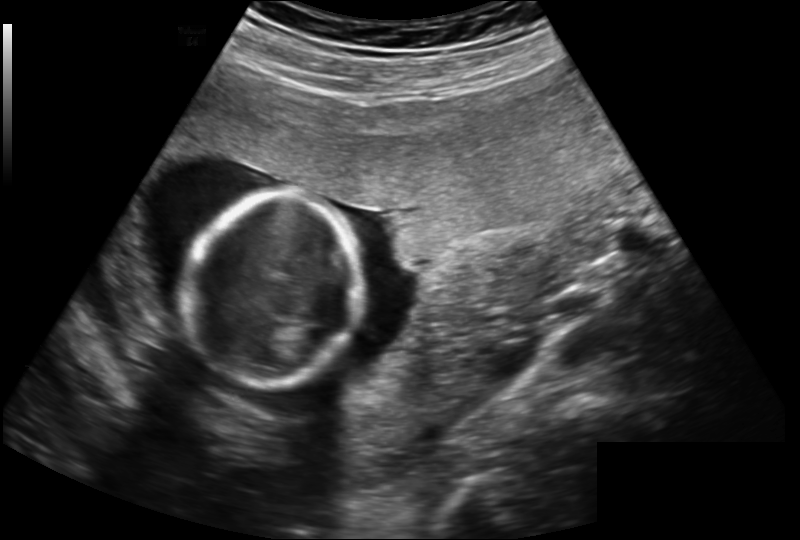
Fetal head ultrasound. Image width: 161.5 mm. Locate the fetal head and, if visible, the cavum septum pellucidum (CSP) and lateral ventricle (LV). Give bounding boxes as [x1,y1,x2,y2].

Head: [188,193,364,388]